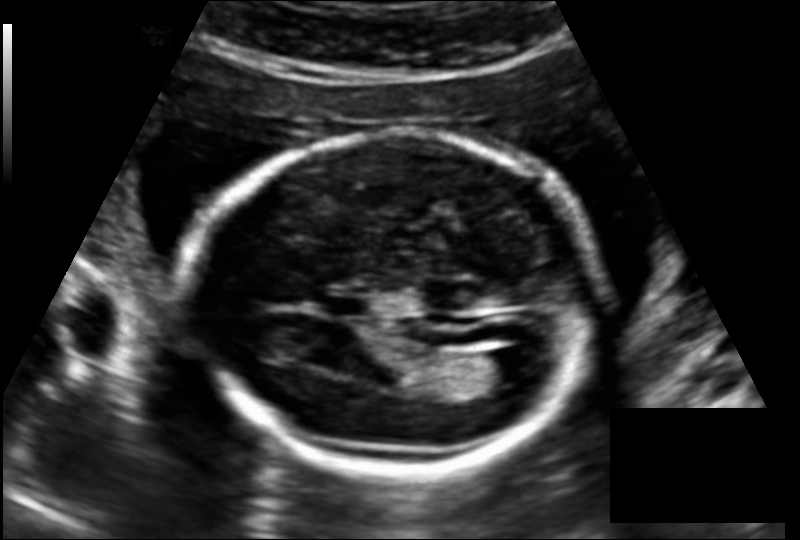
In this fetal head ultrasound, give the bounding box of the cavum septum pellucidum. Image width: 115.9 mm.

[322,295,368,318]